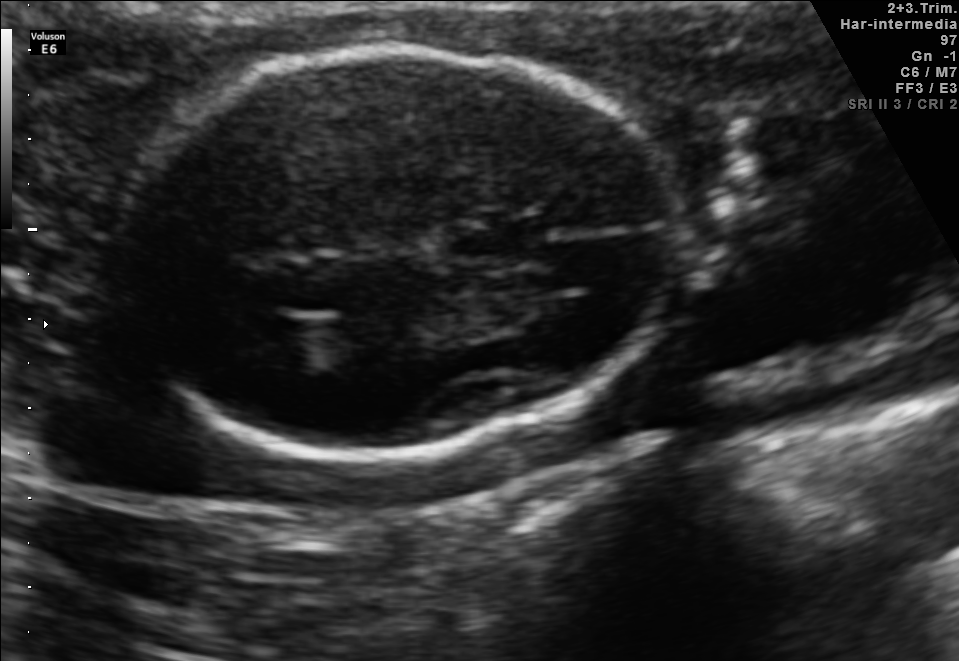
Fetal brain, trans-thalamic plane. Locate the fetal head and, if visible, the cavum septum pellucidum (CSP) and lateral ventricle (LV). Give bounding boxes as [x1,y1,x2,y2].

Head: [116,48,673,453]
CSP: [448,217,544,267]
Lateral ventricle: [228,304,330,369]